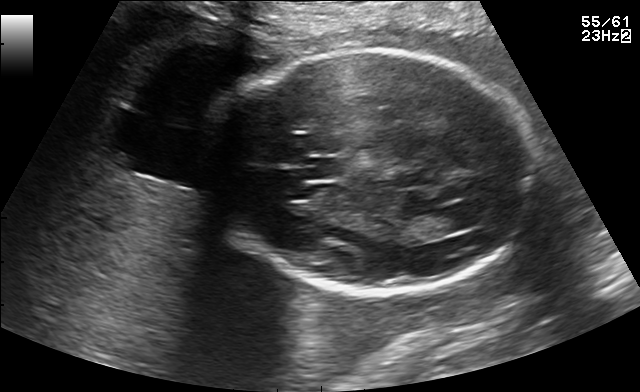
In this fetal brain, trans-thalamic plane, give bounding boxes for the head outline, cavum septum pellucidum (CSP), and lateral ventricle (LV), where visible.

Head: [209,49,538,290]
CSP: [308,158,342,179]
Lateral ventricle: [399,204,466,247]